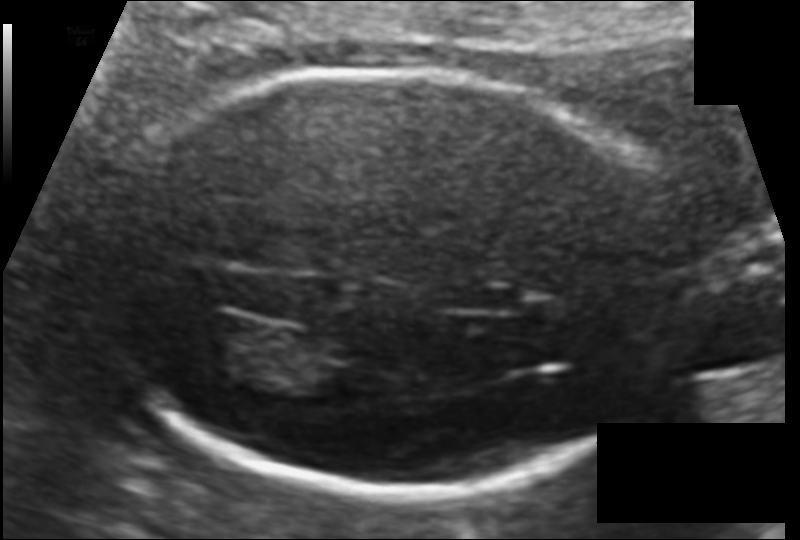
Measure the fetal head circumference shown in this ultrasound image. Image width: 82.9 mm.

Head circumference: 169.9 mm.